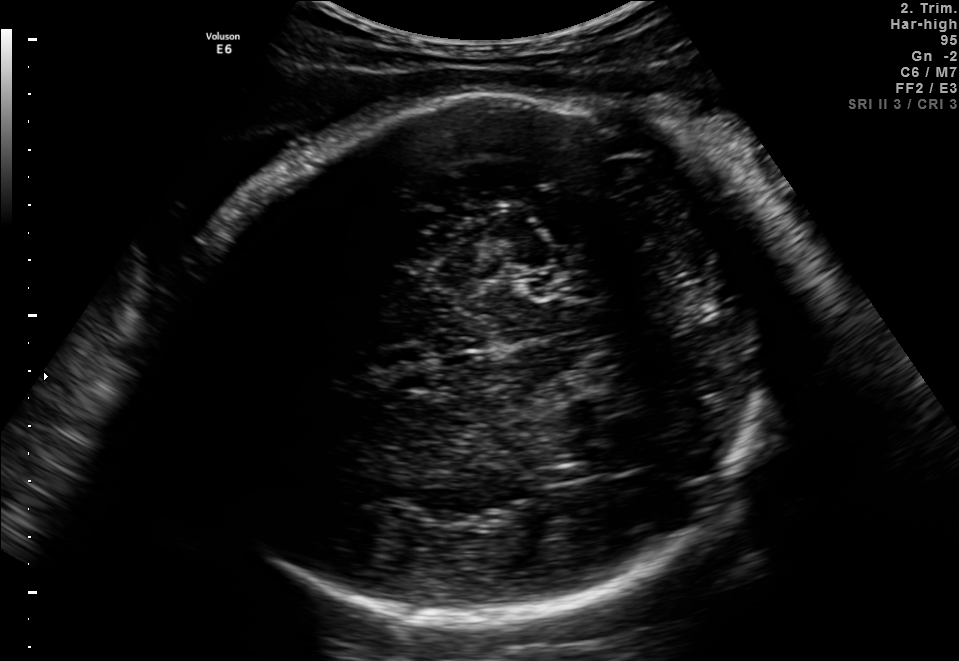
In this fetal brain, trans-thalamic plane, give the bounding box of the fetal head.

[172,82,797,625]